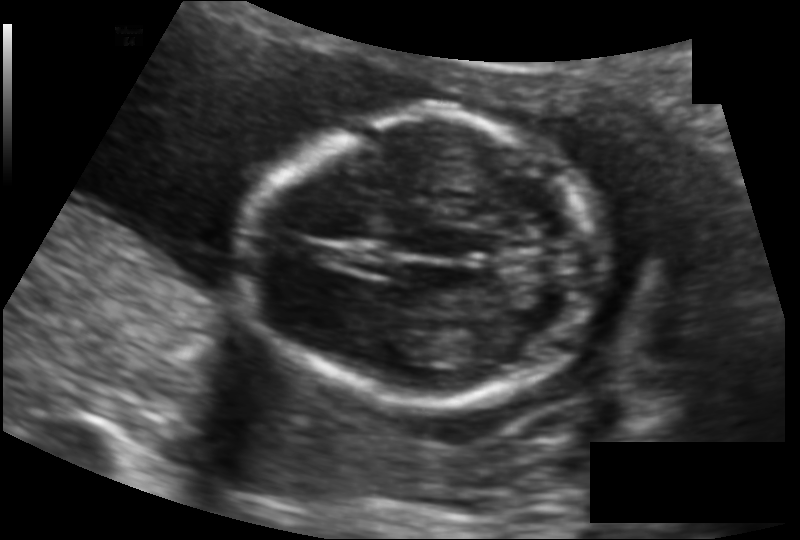
Measure the fetal head circumference shown in this ultrasound image. Image width: 97.8 mm.

Head circumference: 129.3 mm.